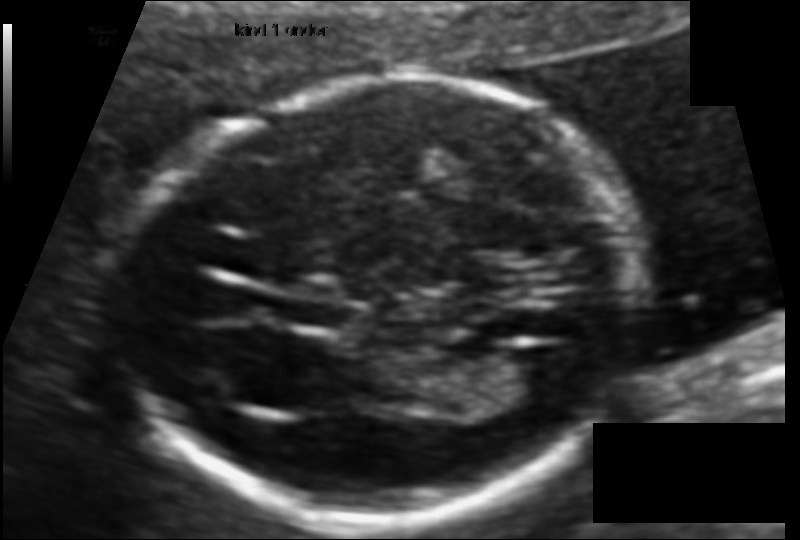
Fetal head ultrasound. Image width: 75.7 mm. Give [x1,y1,x2,y2] bounding boxes for each visible structure among: fetal head, CSP, LV.

Head: [122,82,638,520]
CSP: [290,297,353,332]
Lateral ventricle: [498,342,581,400]